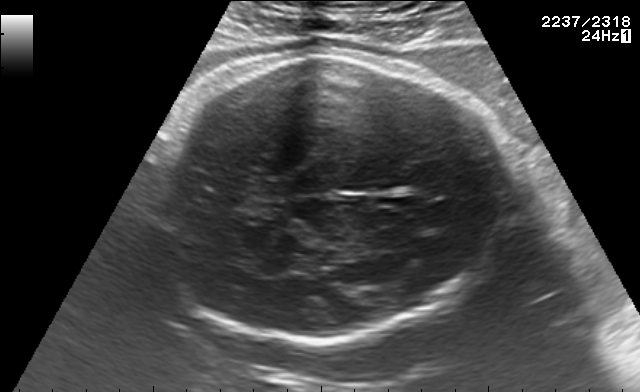
Fetal brain, trans-thalamic plane. Where is the fetal head?

Head bounding box: [147,54,509,342]